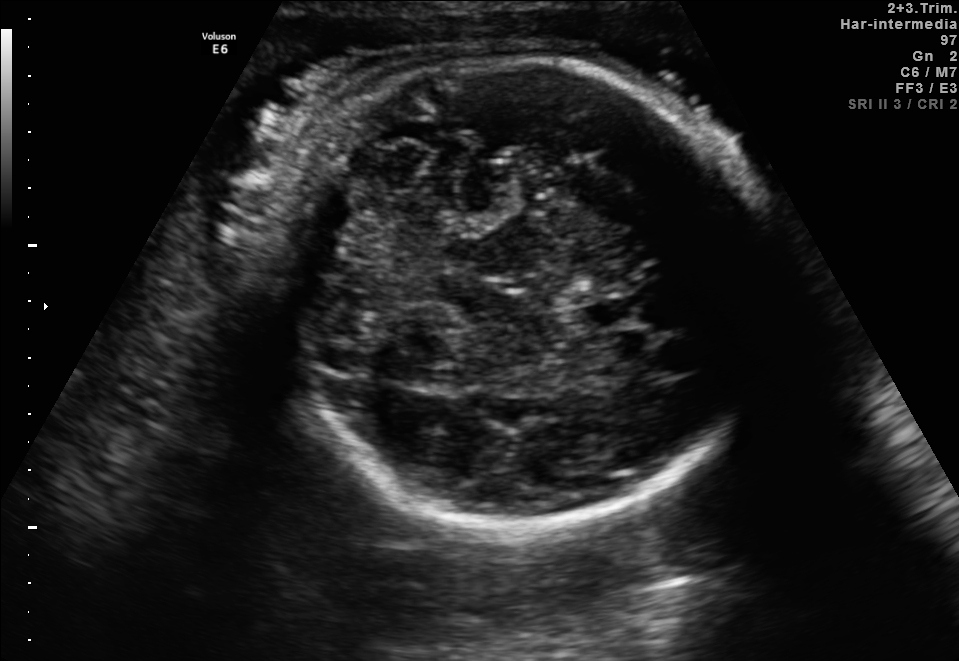
Fetal brain, trans-cerebellum plane. Where is the cavum septum pellucidum?

CSP bounding box: [576,291,640,331]